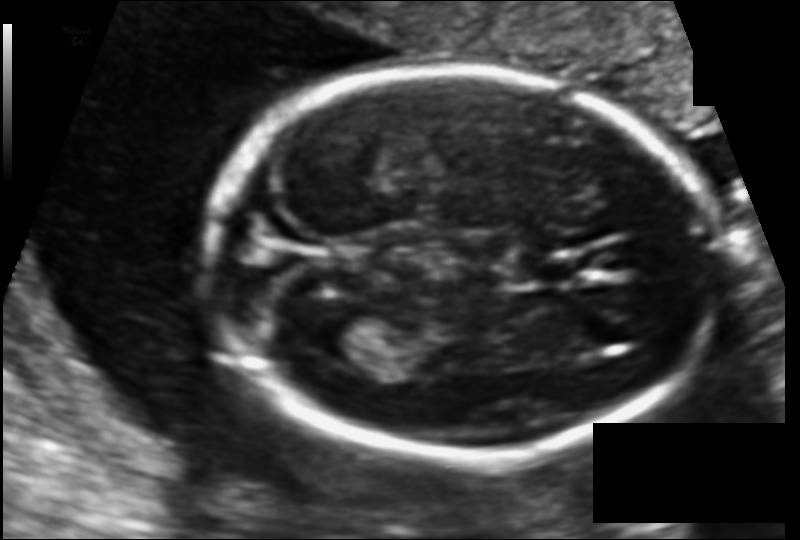
Fetal head ultrasound. Image width: 86.7 mm. Where is the cavum septum pellucidum?

CSP bounding box: [519,254,582,287]